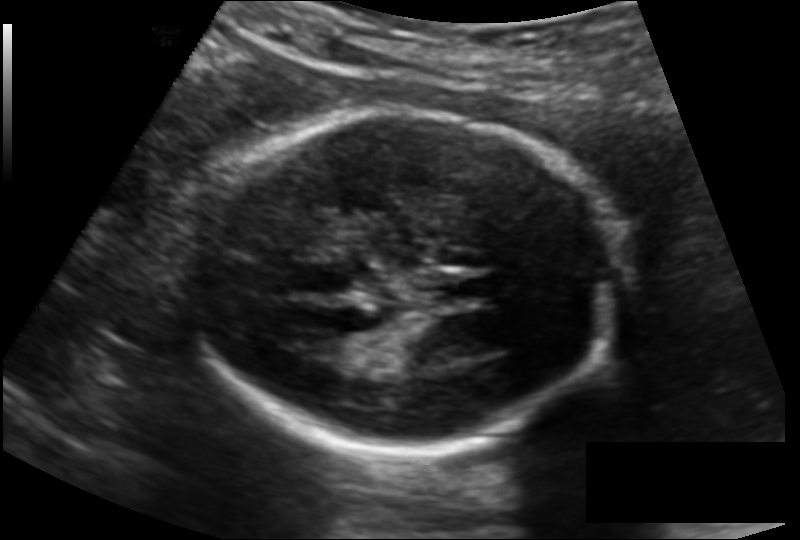
In this fetal head ultrasound, give bounding boxes for the head outline, cavum septum pellucidum (CSP), and lateral ventricle (LV), where visible. Image width: 107.6 mm.

Head: [191,112,626,454]